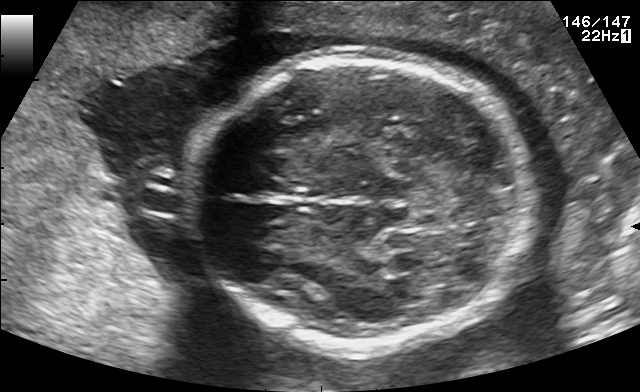
In this fetal brain, trans-thalamic plane, give the bounding box of the fetal head.

[184,59,533,348]